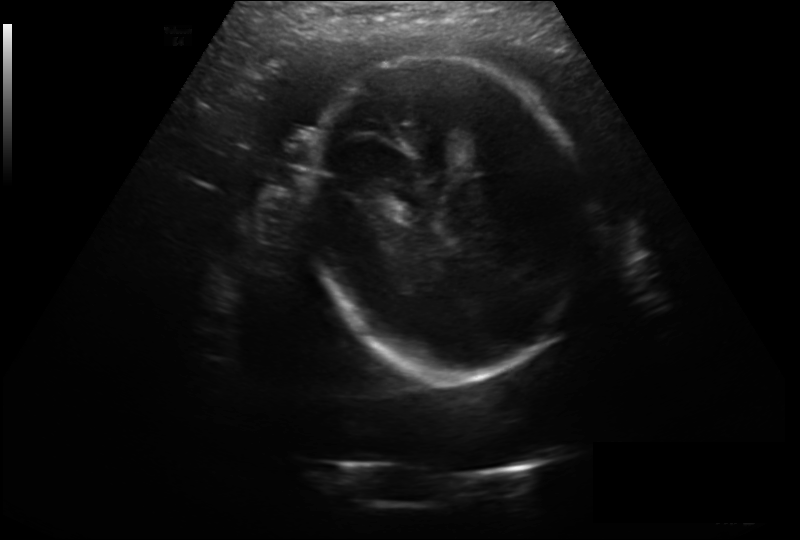
What is the fetal head circumference? Image width is 197.0 mm.

234.6 mm